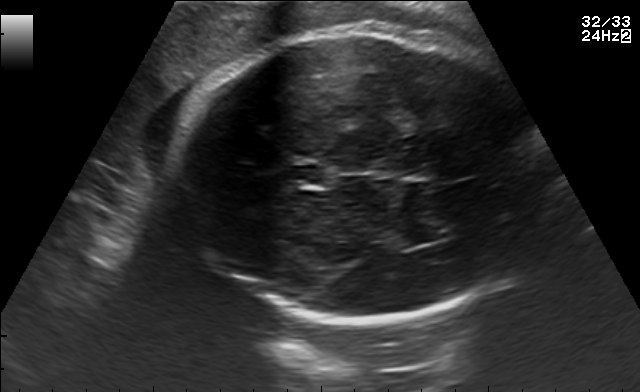
In this fetal brain, trans-thalamic plane, give the bounding box of the cavum septum pellucidum.

[284,165,323,184]